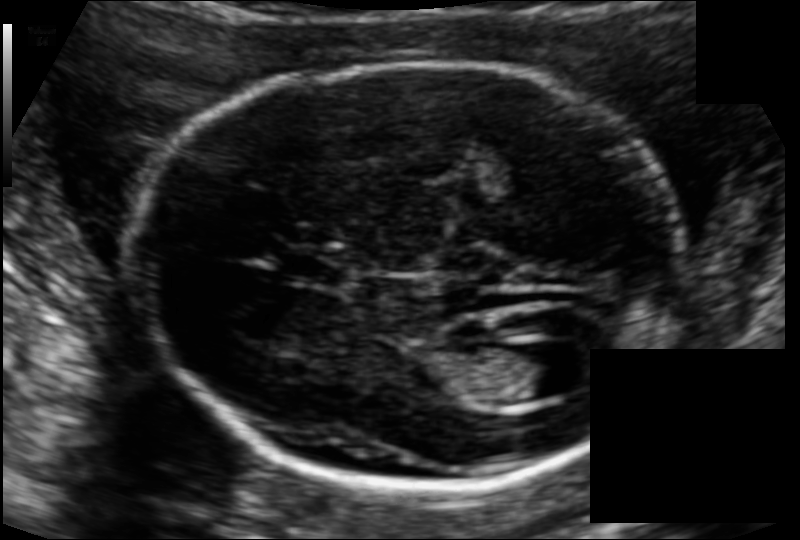
Fetal head ultrasound. Image width: 88.5 mm. Where is the lateral ventricle?

Lateral ventricle bounding box: [497,338,581,404]